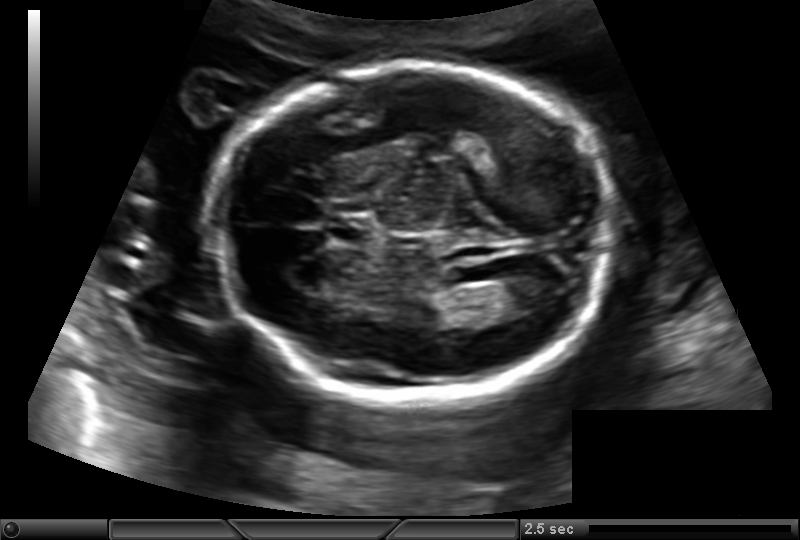
What is the fetal head circumference? Image width is 116.2 mm.

174.9 mm